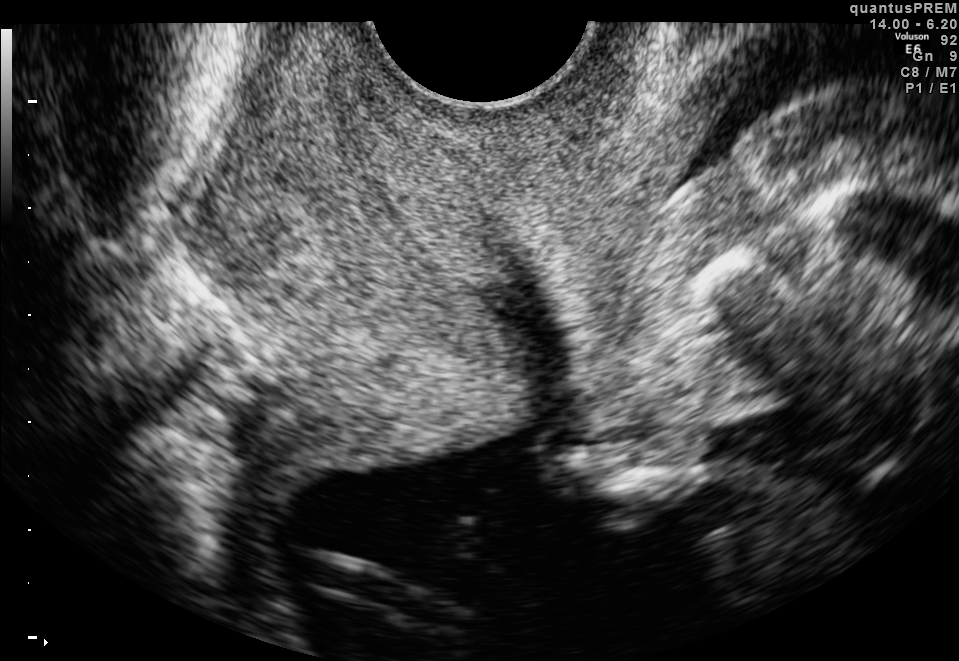
Classify this ultrasound image as one of these — fetal abdomen, fetal brain, fetal femur, fetal thorax, maternal cervix, or other. If it's fetal brain and one of the three standard brain planes (trans-thalamic, trans-cerebellum, trans-ventricular), name which.

Maternal cervix